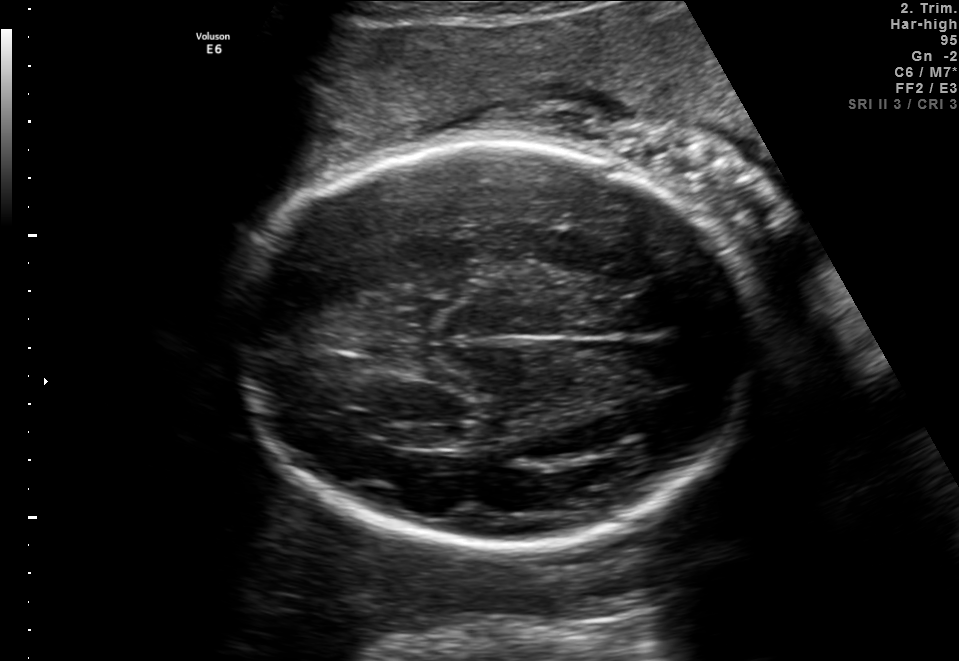
In this fetal brain, trans-thalamic plane, give the bounding box of the lateral ventricle.

[384,425,468,448]